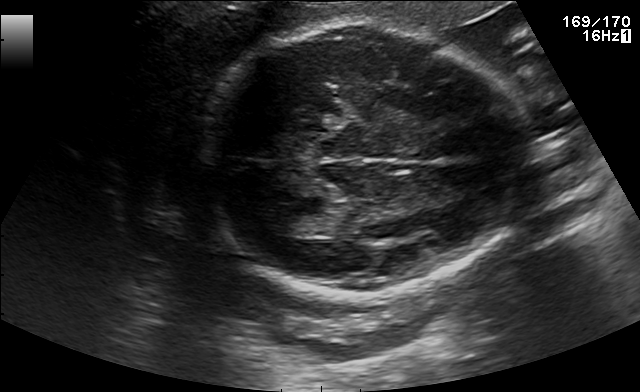
Fetal brain, trans-thalamic plane. Where is the fetal head?

Head bounding box: [196,23,530,297]